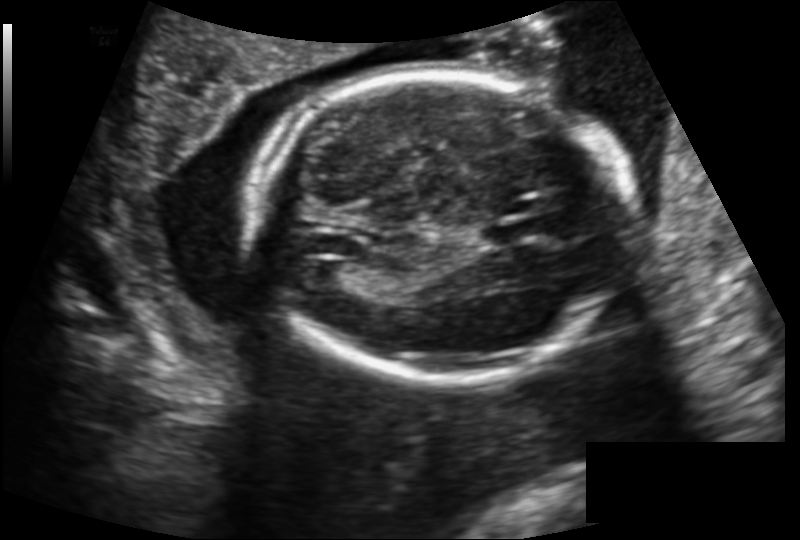
From this fetal ultrasound, estimate the head circumference (image width 127.5 mm).

Head circumference: 178.8 mm.